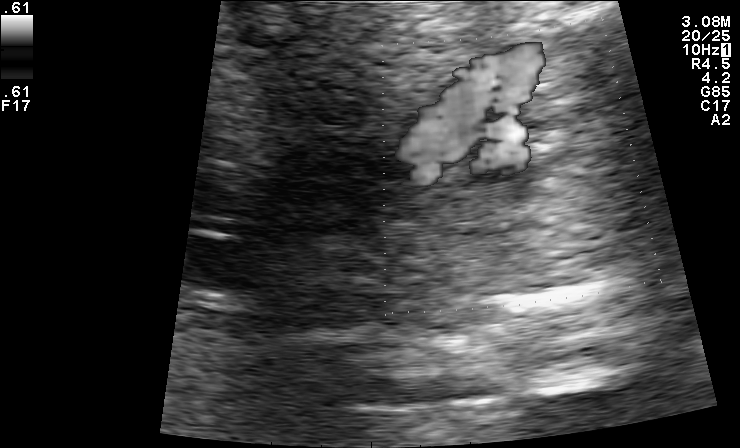
Which standard ultrasound plane is shown: fetal abdomen, fetal brain, fetal femur, fetal thorax, maternal cervix, or other? If it's fetal brain and one of the three standard brain planes (trans-thalamic, trans-cerebellum, trans-ventricular), name which.

Other